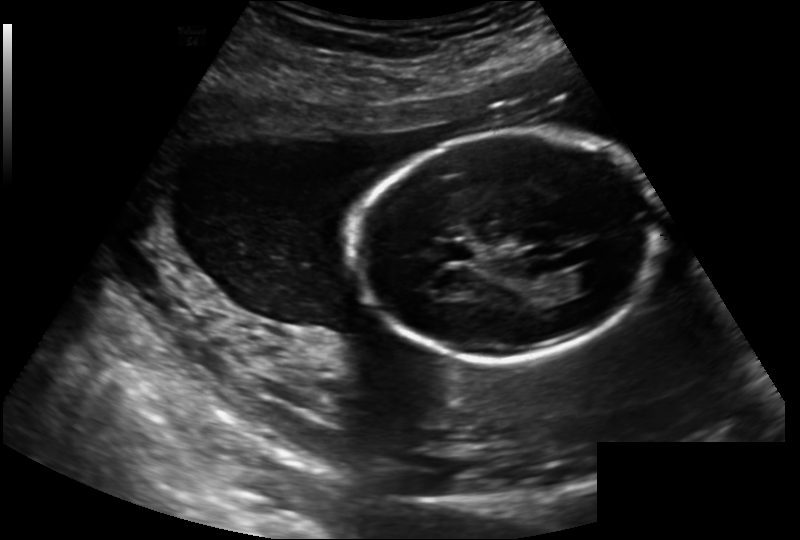
From this fetal ultrasound, estimate the head circumference (image width 161.7 mm).

Head circumference: 175.9 mm.